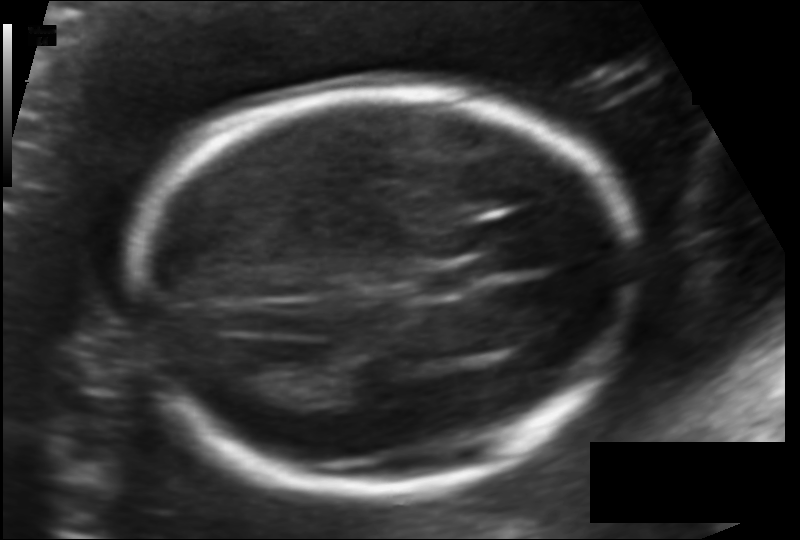
Fetal head ultrasound. Image width: 99.3 mm. Where is the lateral ventricle?

Lateral ventricle bounding box: [219,351,297,404]